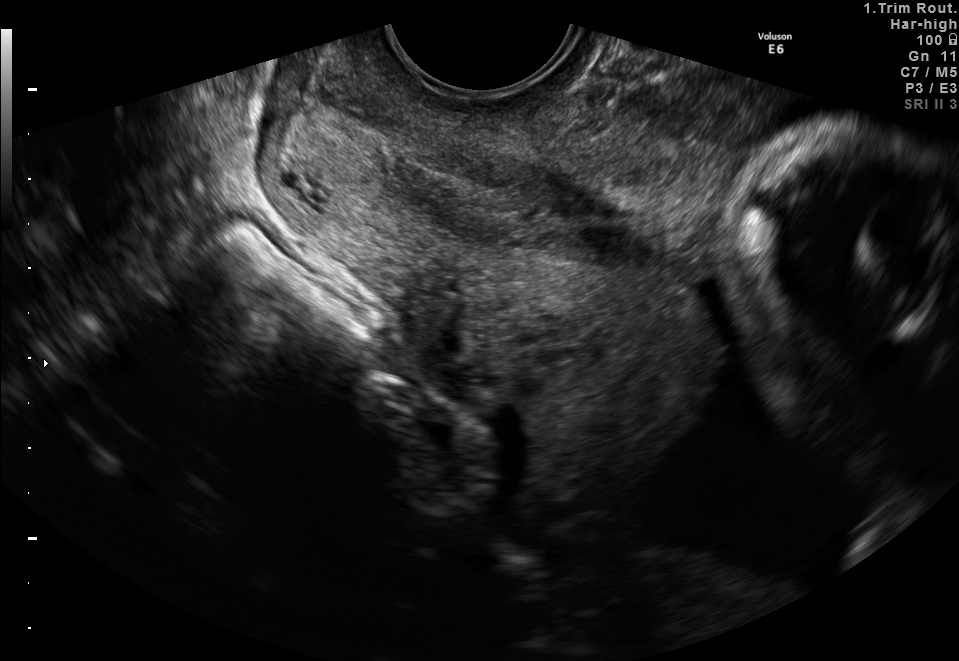
Identify the standard plane in this ultrasound image: fetal abdomen, fetal brain, fetal femur, fetal thorax, maternal cervix, or other. If it's fetal brain and one of the three standard brain planes (trans-thalamic, trans-cerebellum, trans-ventricular), name which.

Maternal cervix